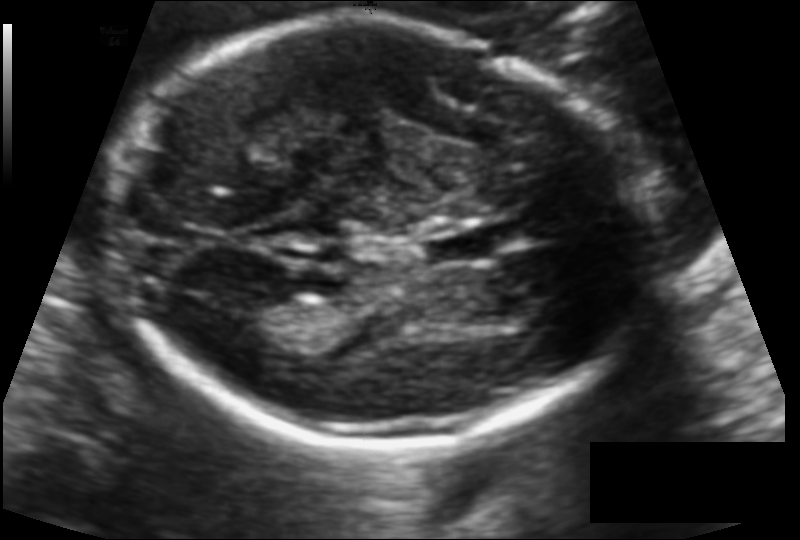
Fetal head ultrasound. Image width: 90.9 mm. Where is the cavum septum pellucidum?

CSP bounding box: [417,221,499,270]